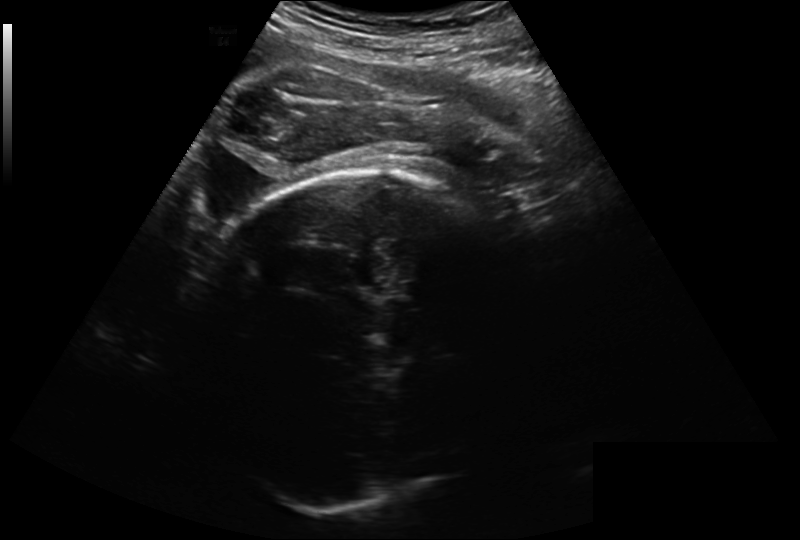
Fetal head ultrasound. Image width: 208.2 mm. Locate the fetal head and, if visible, the cavum septum pellucidum (CSP) and lateral ventricle (LV). Give bounding boxes as [x1,y1,x2,y2].

Head: [181,170,536,512]